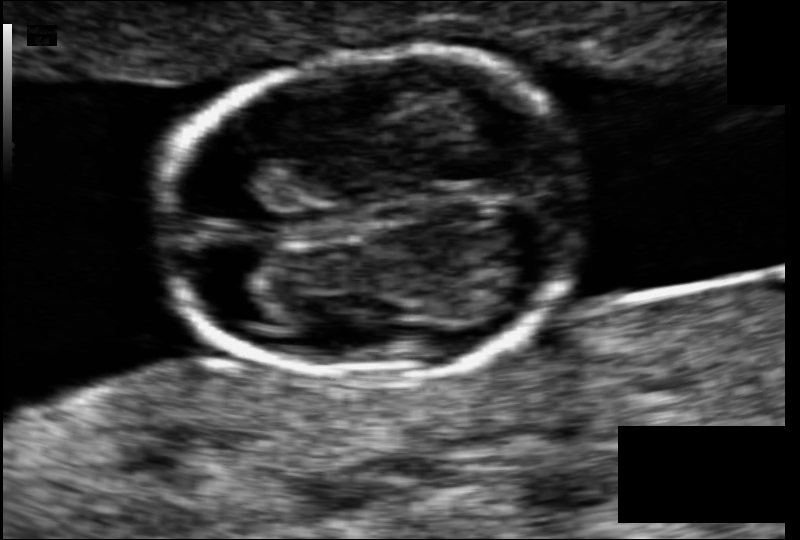
Fetal head ultrasound. Image width: 50.6 mm. Locate the fetal head.

Head: [158,52,586,378]